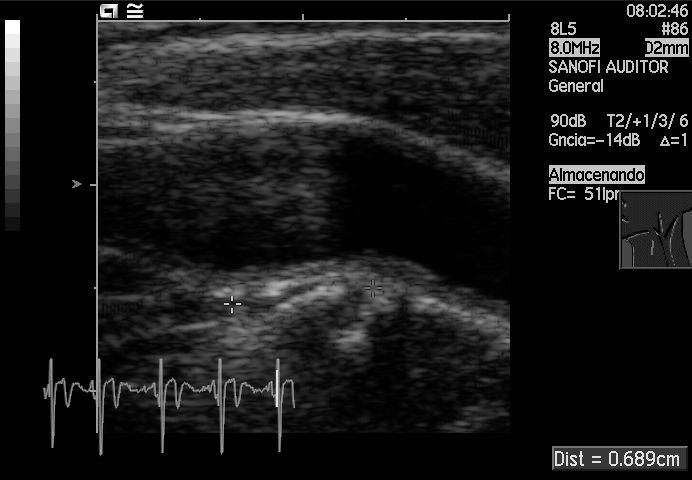
This is a 2D ultrasound frame. Does it show fetal abdomen, fetal brain, fetal femur, fetal thorax, maternal cervix, or other? If it's fetal brain and one of the three standard brain planes (trans-thalamic, trans-cerebellum, trans-ventricular), name which.

Other